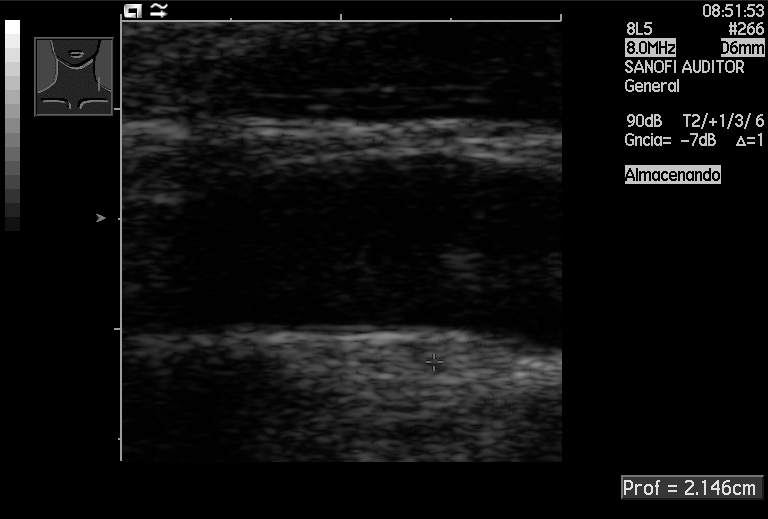
Identify the standard plane in this ultrasound image: fetal abdomen, fetal brain, fetal femur, fetal thorax, maternal cervix, or other. If it's fetal brain and one of the three standard brain planes (trans-thalamic, trans-cerebellum, trans-ventricular), name which.

Other